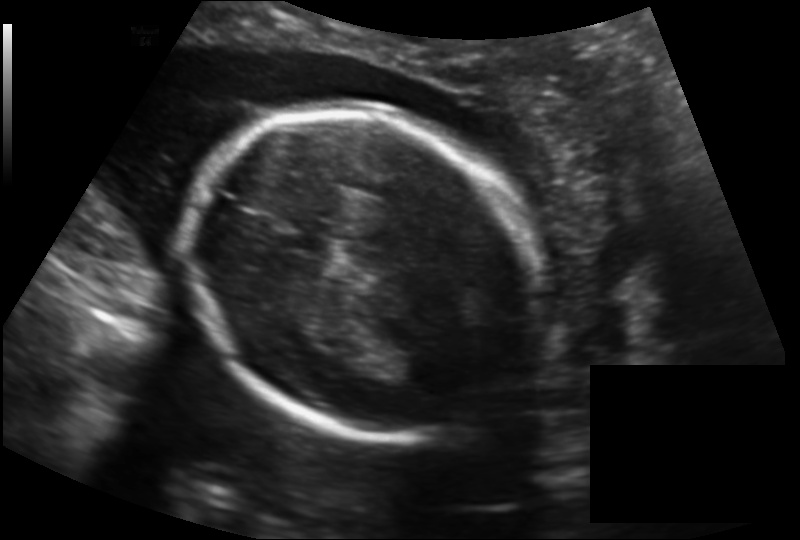
Fetal head ultrasound. Image width: 131.3 mm. Locate the fetal head.

Head: [189,106,537,440]